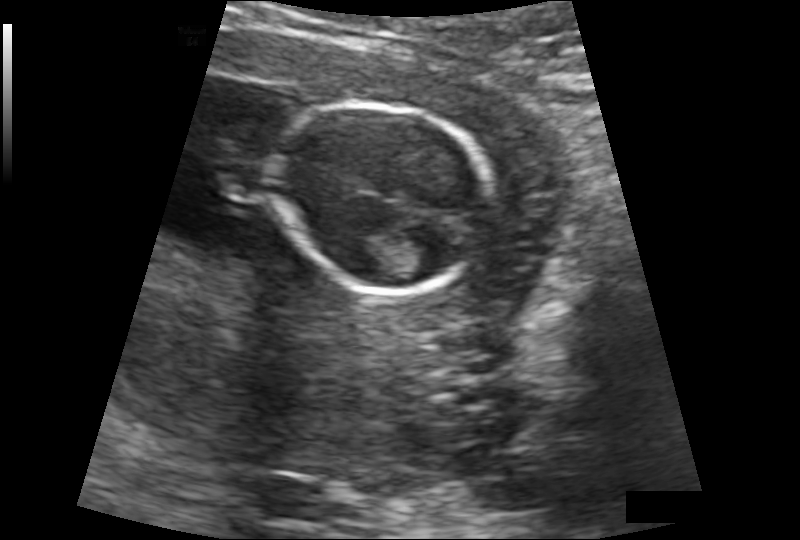
Estimate the fetal head circumference from this 2D ultrasound.

Head circumference: 88.5 mm (image width 105.8 mm).